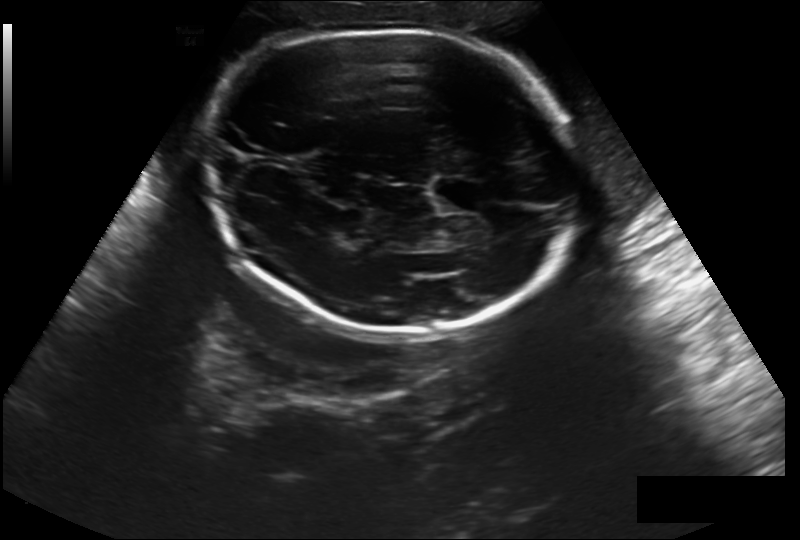
In this fetal head ultrasound, give the bounding box of the fetal head. Image width: 195.6 mm.

[201,29,579,336]